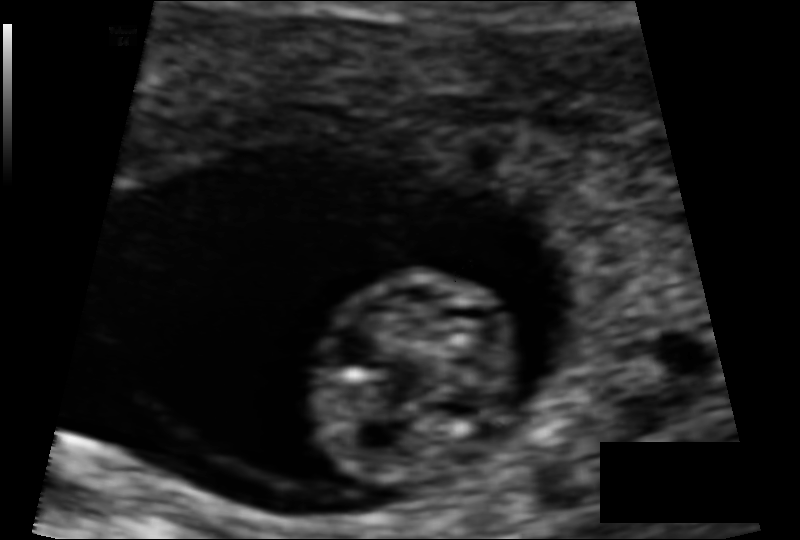
From this fetal ultrasound, estimate the head circumference (image width 55.3 mm).

Head circumference: 44.3 mm.